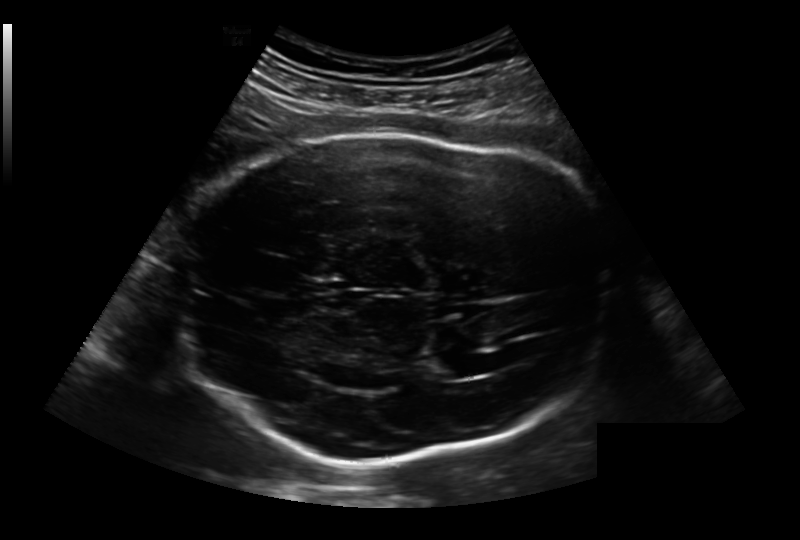
Fetal head ultrasound. Image width: 188.6 mm. Locate the lateral ventricle.

Lateral ventricle: [425,352,476,381]